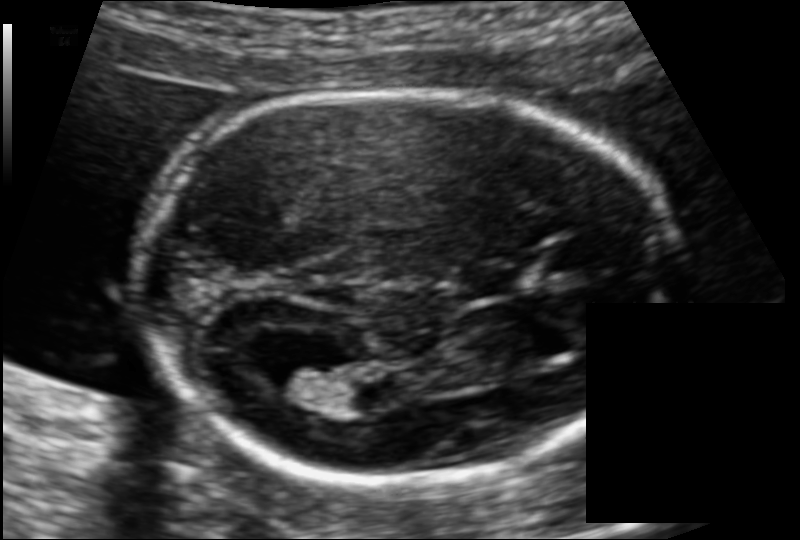
Fetal head ultrasound. Image width: 85.1 mm. Where is the fetal head?

Head bounding box: [134,91,677,478]